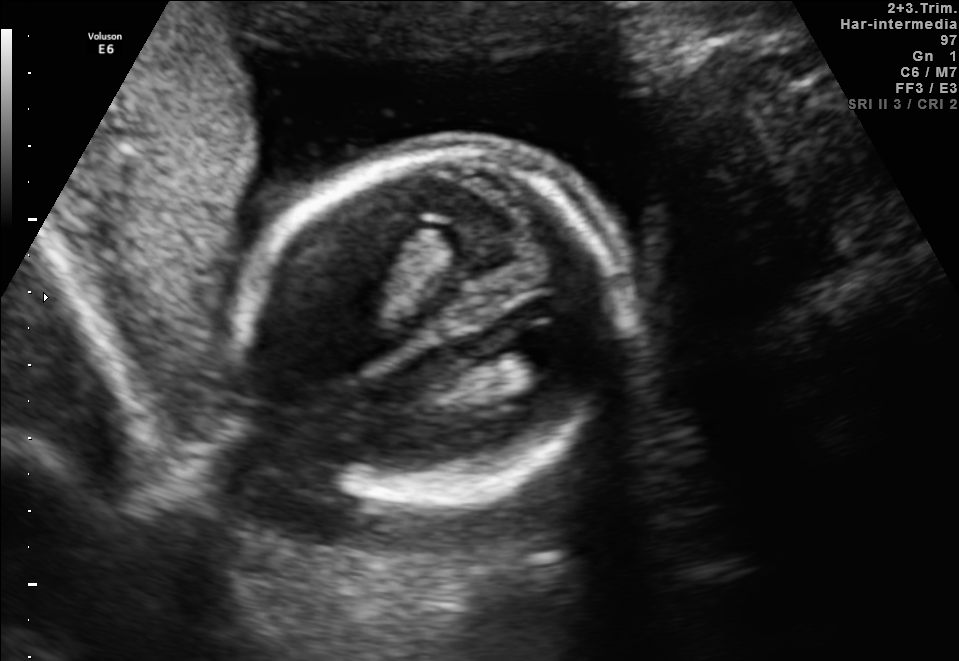
This is a 2D ultrasound frame. Does it show fetal abdomen, fetal brain, fetal femur, fetal thorax, maternal cervix, or other? If it's fetal brain and one of the three standard brain planes (trans-thalamic, trans-cerebellum, trans-ventricular), name which.

Fetal brain (trans-ventricular plane)